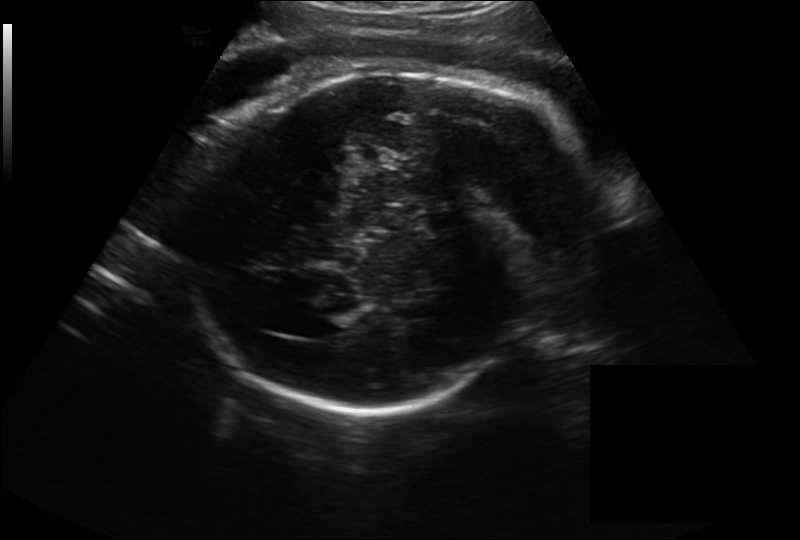
Fetal head ultrasound. Image width: 209.3 mm. Where is the lateral ventricle?

Lateral ventricle bounding box: [305,312,353,338]